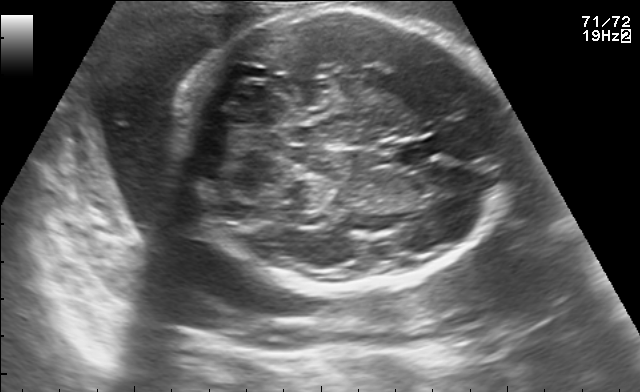
Fetal brain, trans-cerebellum plane. Locate the cavum septum pellucidum.

CSP: [389,134,441,169]